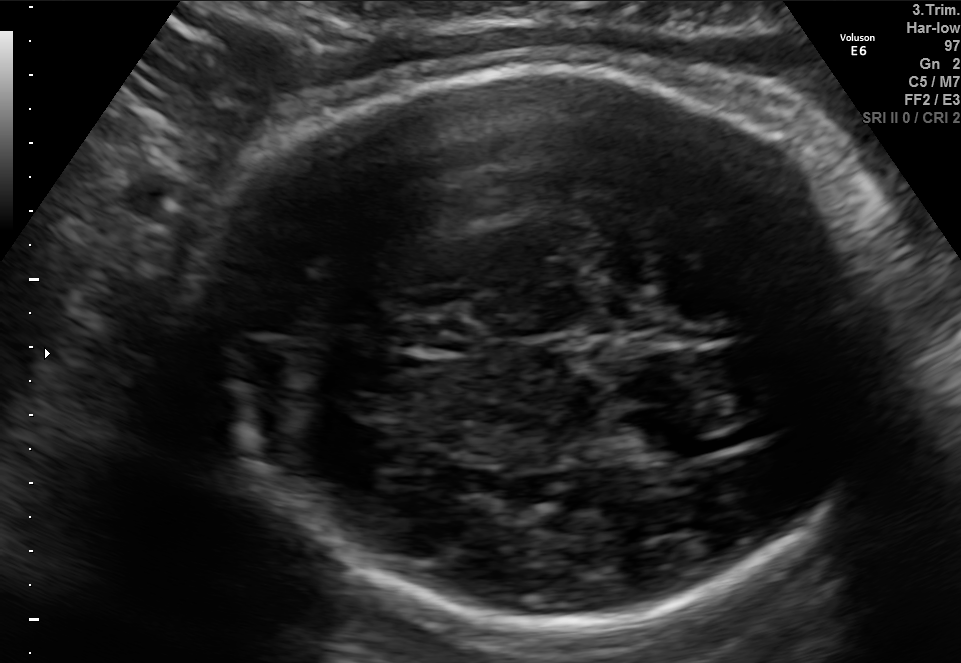
Which standard ultrasound plane is shown: fetal abdomen, fetal brain, fetal femur, fetal thorax, maternal cervix, or other? If it's fetal brain and one of the three standard brain planes (trans-thalamic, trans-cerebellum, trans-ventricular), name which.

Fetal brain (trans-thalamic plane)